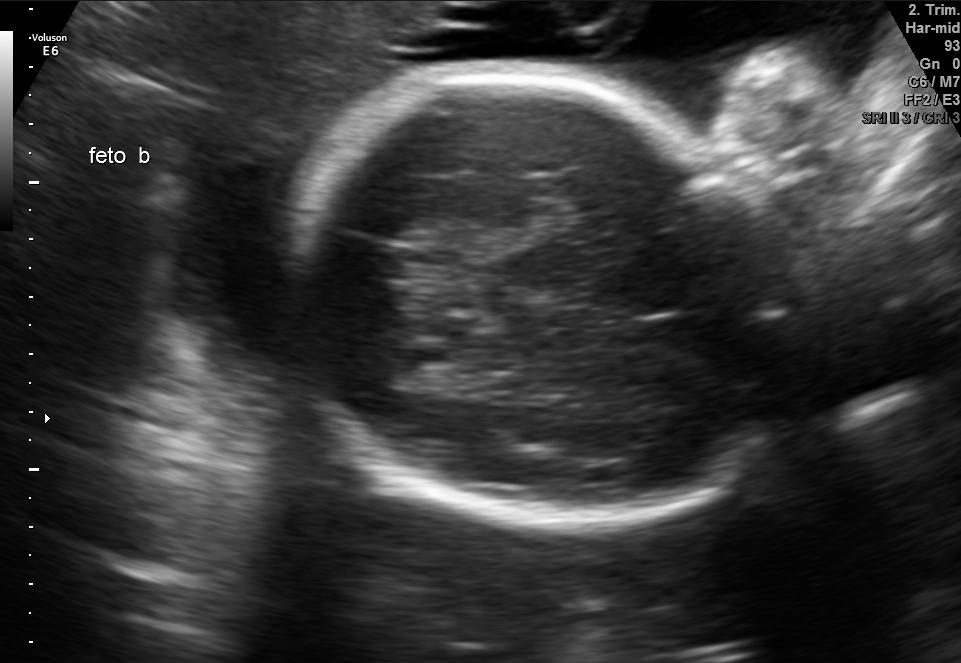
This is a 2D ultrasound frame. Does it show fetal abdomen, fetal brain, fetal femur, fetal thorax, maternal cervix, or other? If it's fetal brain and one of the three standard brain planes (trans-thalamic, trans-cerebellum, trans-ventricular), name which.

Fetal brain (trans-thalamic plane)